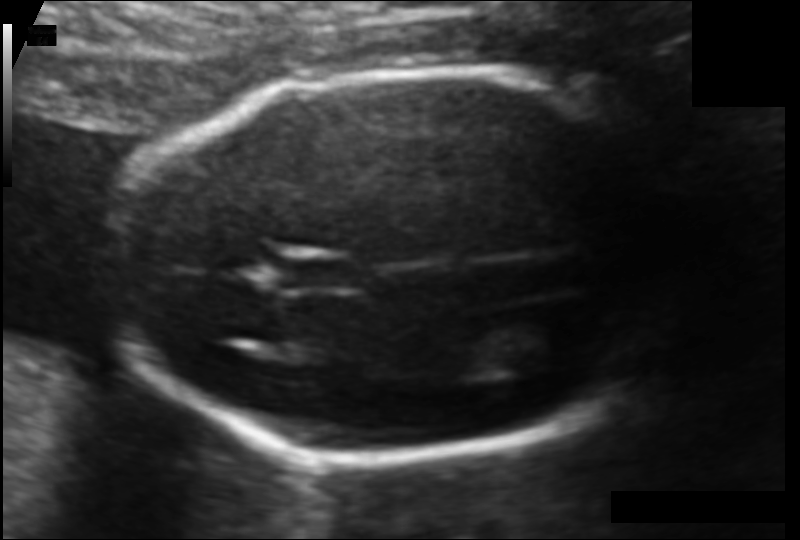
Fetal head ultrasound. Image width: 82.3 mm. Locate the fetal head.

Head: [114,71,669,464]